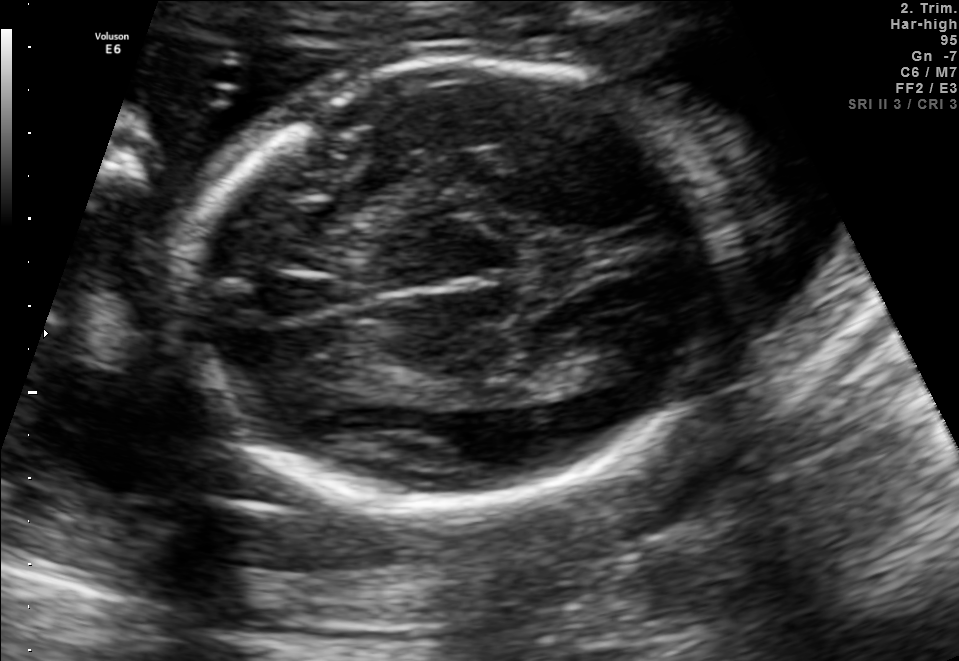
In this fetal brain, trans-thalamic plane, give the bounding box of the fetal head.

[182,56,719,507]